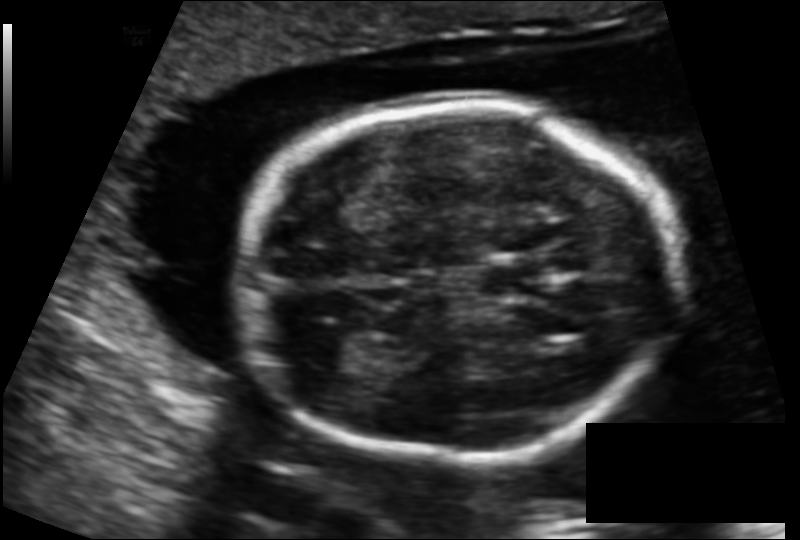
In this fetal head ultrasound, give the bounding box of the lateral ventricle. Image width: 104.4 mm.

[301,325,381,374]